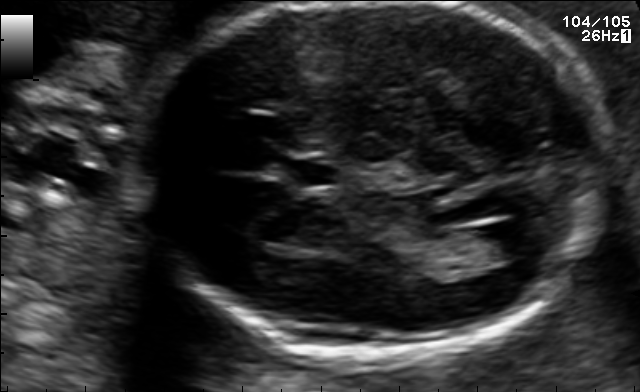
Fetal brain, trans-ventricular plane. Locate the lateral ventricle.

Lateral ventricle: [478,207,556,265]